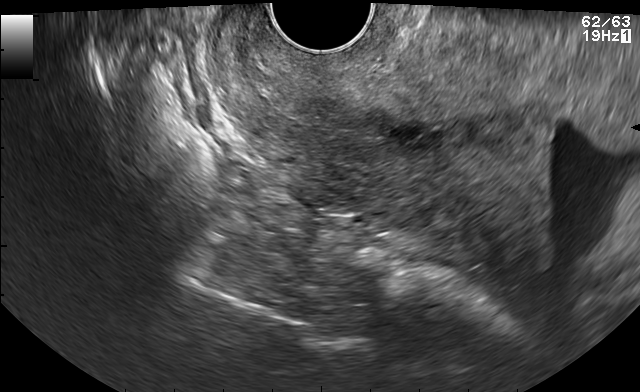
Identify the standard plane in this ultrasound image: fetal abdomen, fetal brain, fetal femur, fetal thorax, maternal cervix, or other. If it's fetal brain and one of the three standard brain planes (trans-thalamic, trans-cerebellum, trans-ventricular), name which.

Maternal cervix